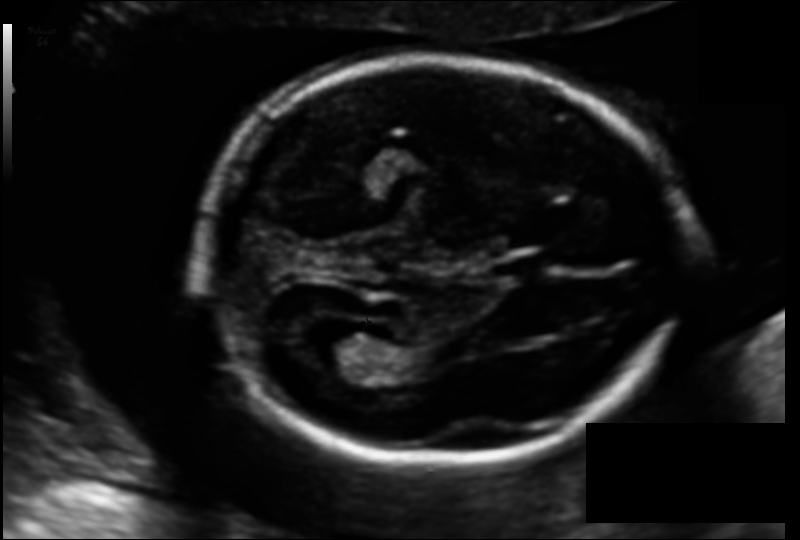
Measure the fetal head circumference shown in this ultrasound image. Image width: 97.9 mm.

Head circumference: 176.5 mm.